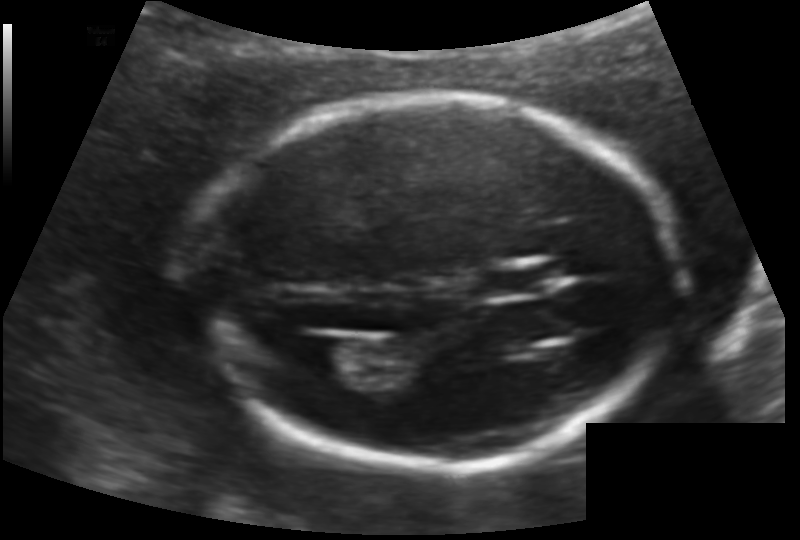
In this fetal head ultrasound, give the bounding box of the lateral ventricle. Image width: 99.5 mm.

[300,332,358,378]